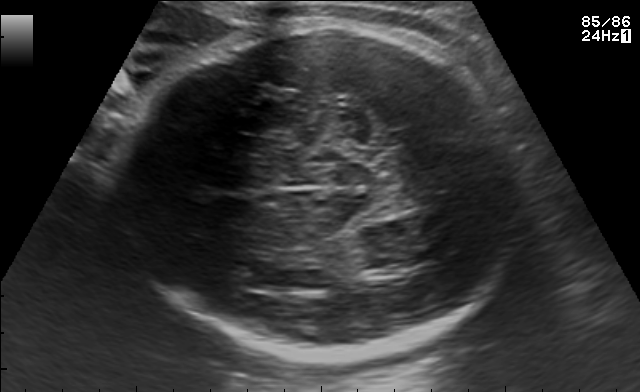
In this fetal brain, trans-thalamic plane, give the bounding box of the fetal head.

[114,26,529,358]